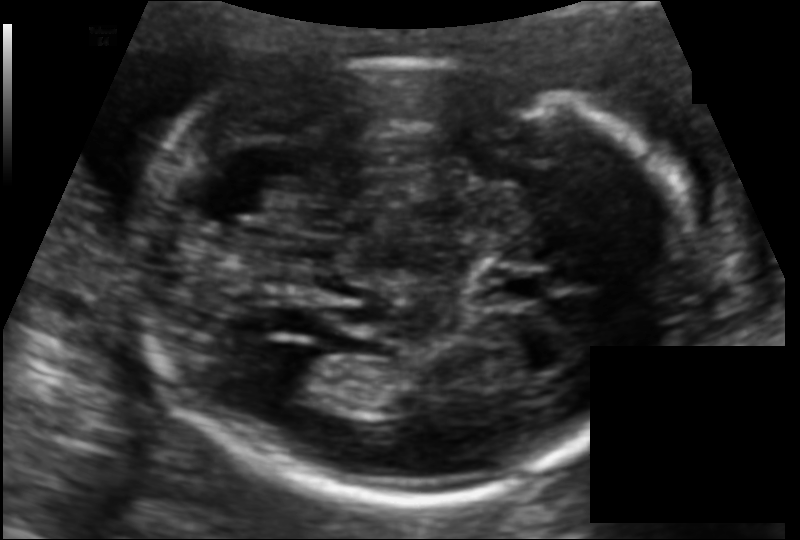
Fetal head ultrasound. Image width: 91.9 mm. Locate the cavum septum pellucidum.

CSP: [478,260,556,311]